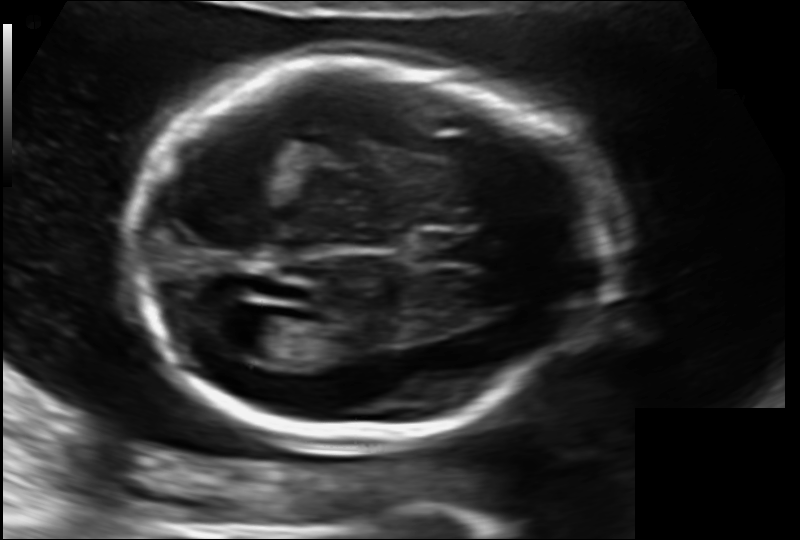
Measure the fetal head circumference shown in this ultrasound image. Image width: 103.9 mm.

Head circumference: 180.3 mm.